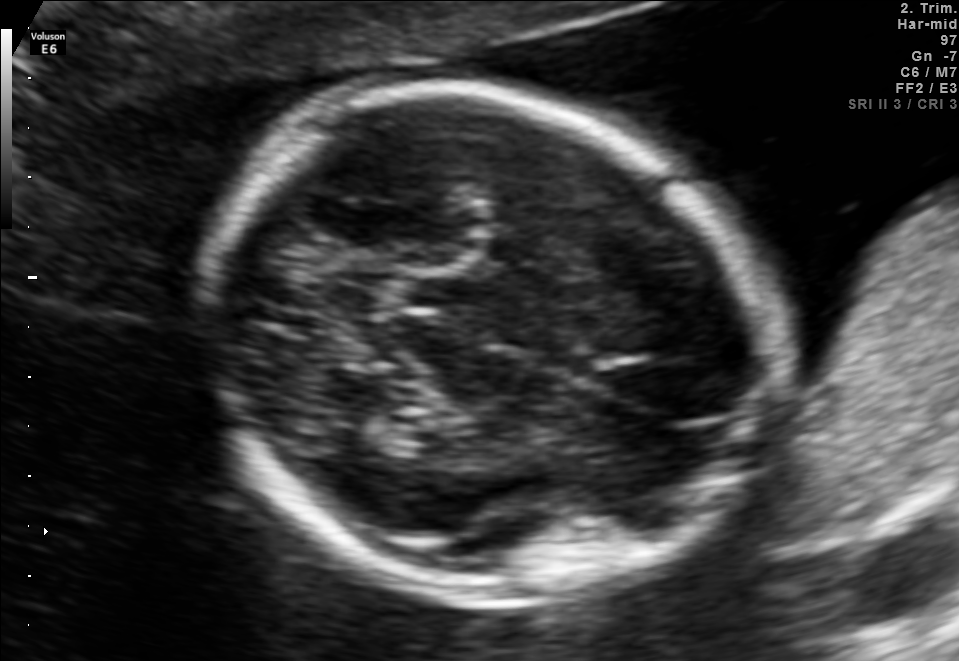
Fetal brain, trans-thalamic plane. Where is the fetal head?

Head bounding box: [194,88,775,597]